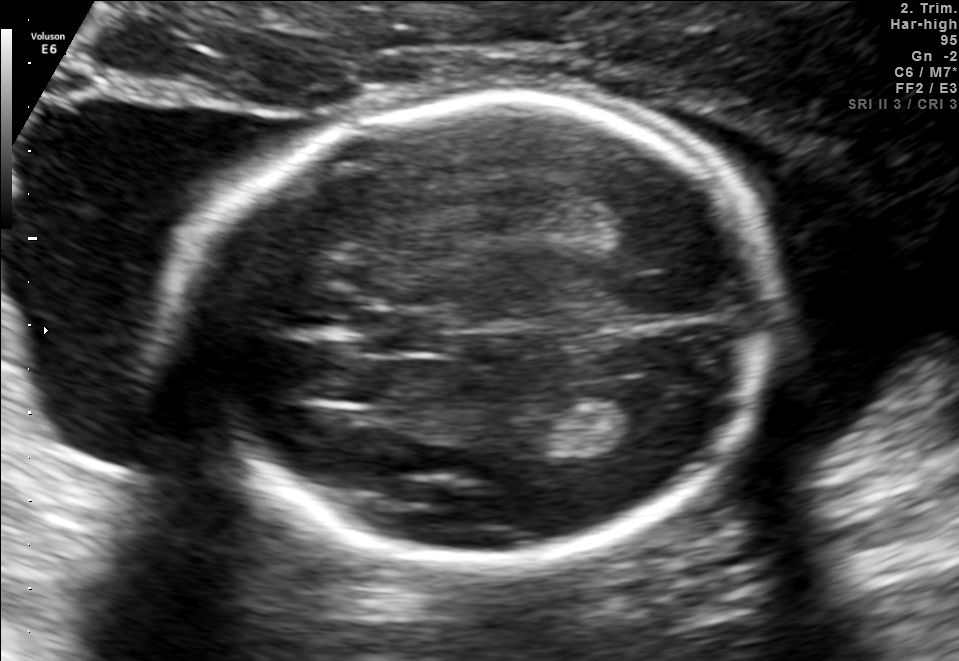
Fetal brain, trans-thalamic plane. Locate the fetal head.

Head: [186,97,777,554]